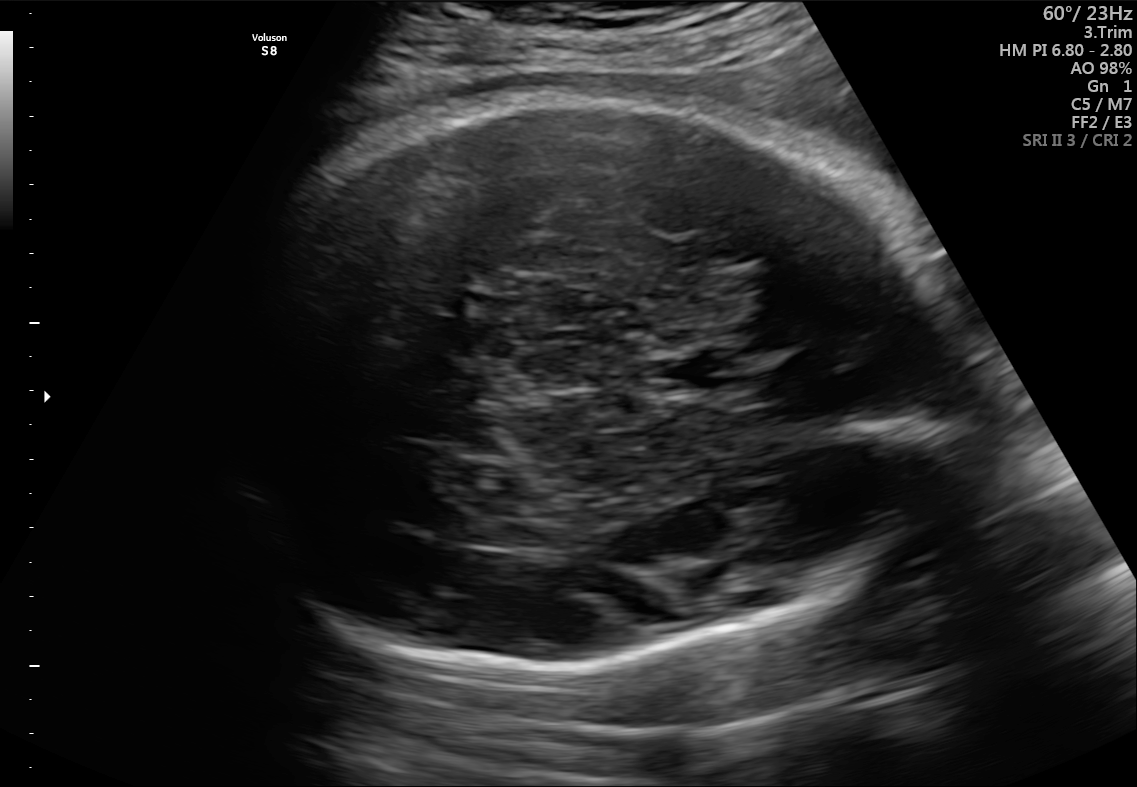
In this fetal brain, trans-thalamic plane, give the bounding box of the cavum septum pellucidum.

[651,350,743,396]